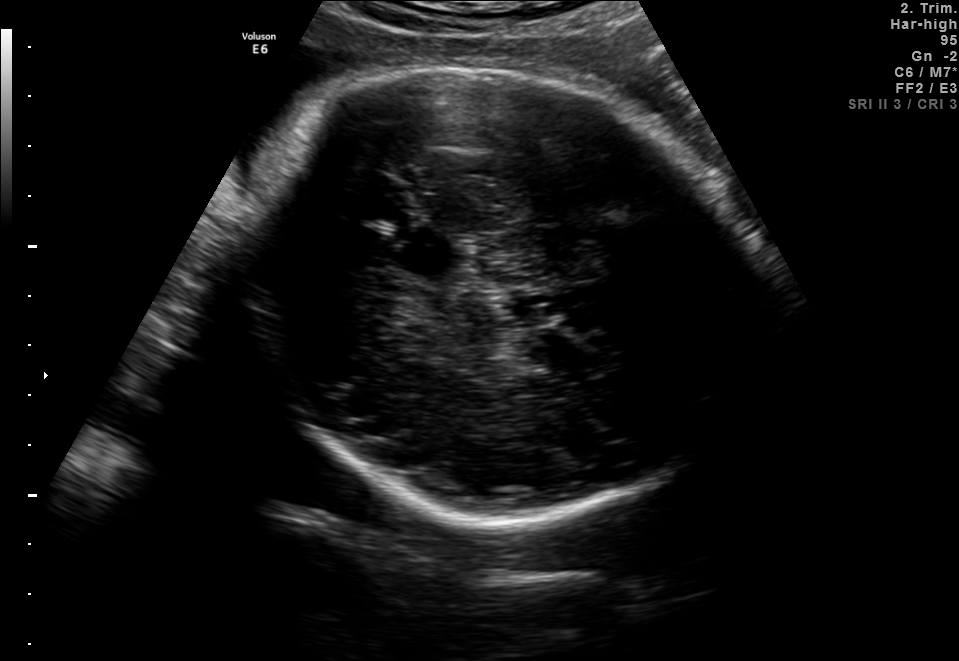
Fetal brain, trans-thalamic plane. Give [x1,y1,x2,y2] bounding boxes for each visible structure among: fetal head, CSP, LV.

Head: [227,65,764,522]